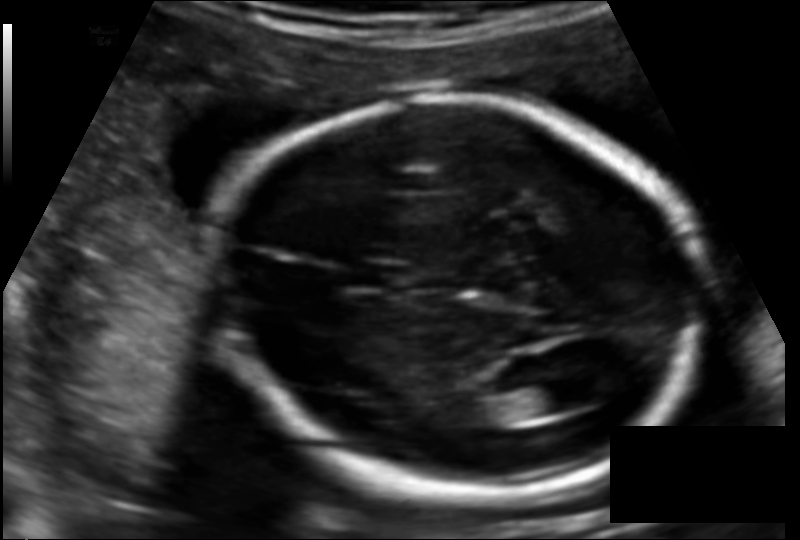
From this fetal ultrasound, estimate the head circumference (image width 99.4 mm).

Head circumference: 178.5 mm.